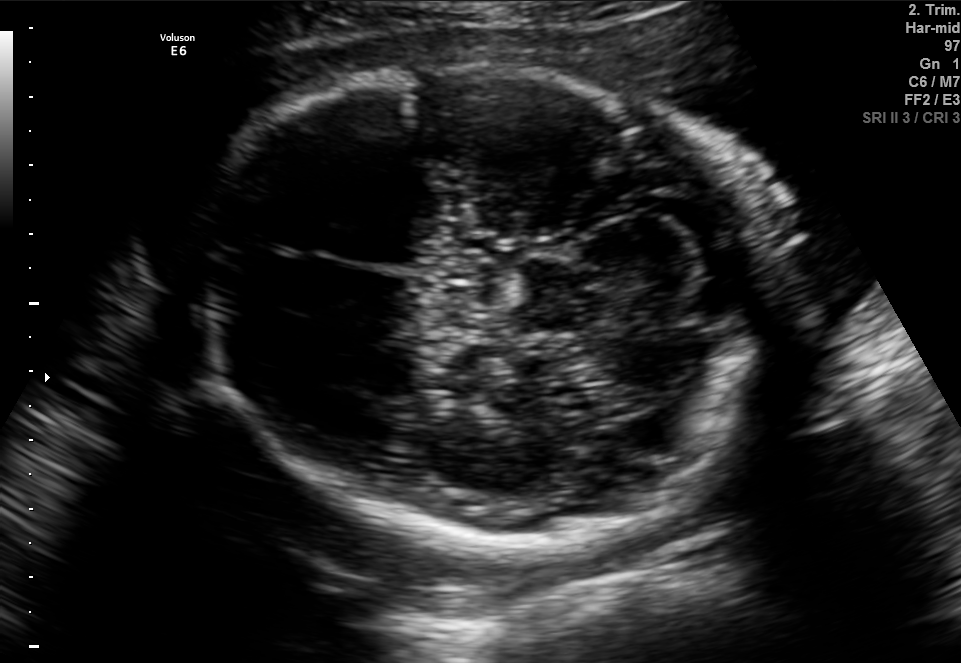
Fetal brain, trans-cerebellum plane. Locate the fetal head.

Head: [201,69,784,548]